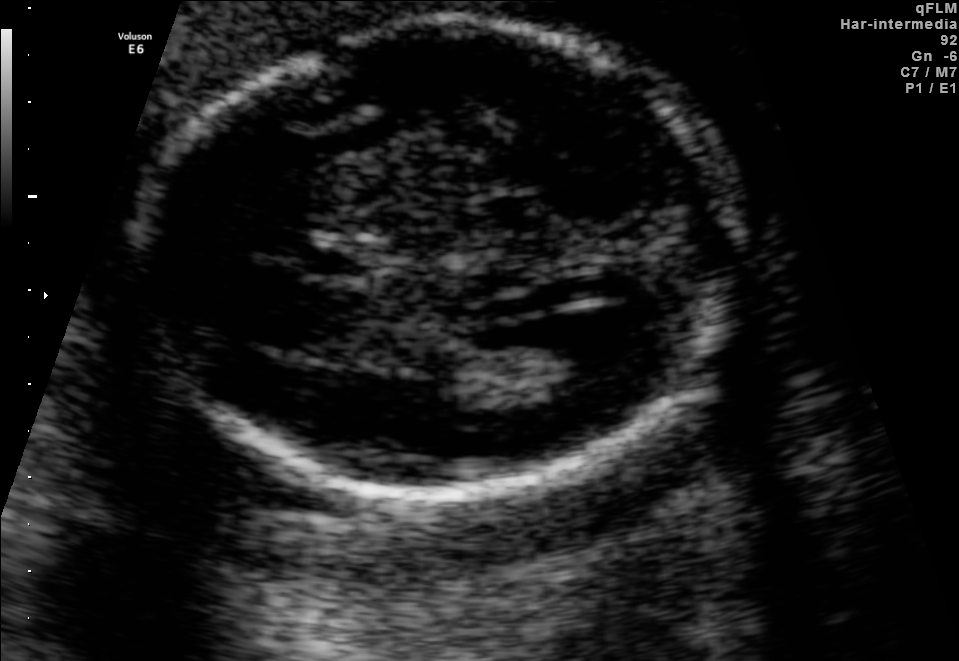
Fetal brain, trans-ventricular plane. Locate the fetal head and, if visible, the cavum septum pellucidum (CSP) and lateral ventricle (LV). Give bounding boxes as [x1,y1,x2,y2].

Head: [130,7,745,498]
CSP: [299,241,374,284]
Lateral ventricle: [506,304,632,391]